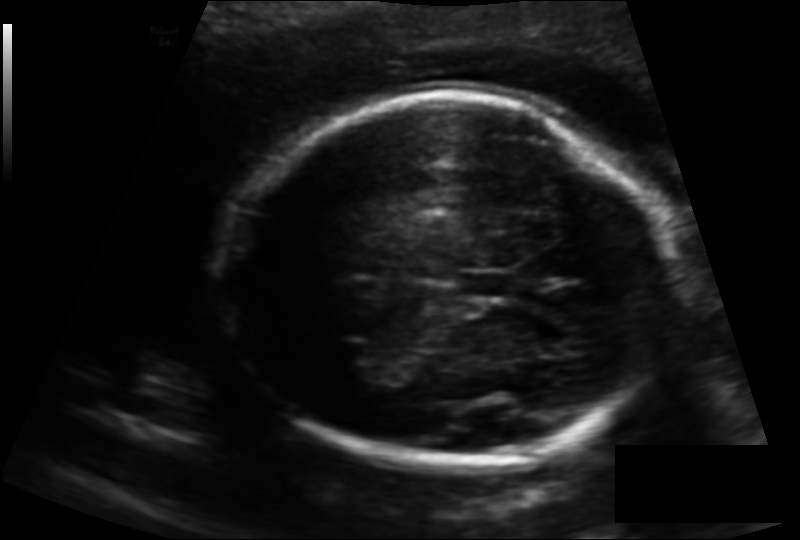
Fetal head ultrasound. Image width: 112.7 mm. Locate the cavum septum pellucidum.

CSP: [461,270,515,299]